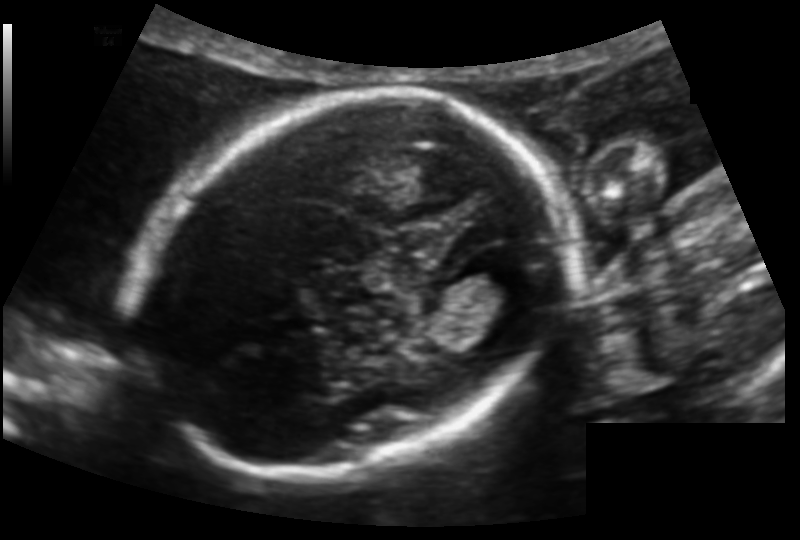
Fetal head ultrasound. Image width: 98.5 mm. Locate the fetal head and, if visible, the cavum septum pellucidum (CSP) and lateral ventricle (LV). Give bounding boxes as [x1,y1,x2,y2].

Head: [137,94,556,477]
Lateral ventricle: [455,242,531,317]